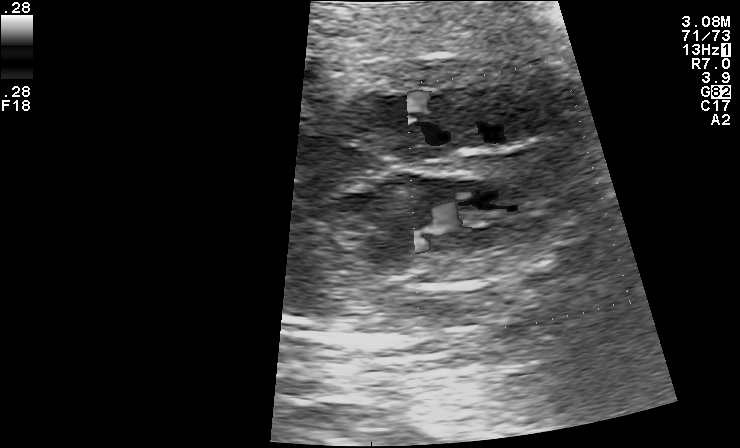
Identify the standard plane in this ultrasound image: fetal abdomen, fetal brain, fetal femur, fetal thorax, maternal cervix, or other. If it's fetal brain and one of the three standard brain planes (trans-thalamic, trans-cerebellum, trans-ventricular), name which.

Other